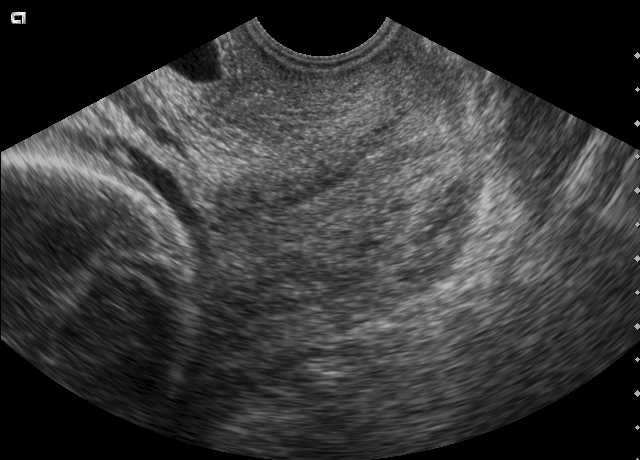
This is a 2D ultrasound frame. Does it show fetal abdomen, fetal brain, fetal femur, fetal thorax, maternal cervix, or other? If it's fetal brain and one of the three standard brain planes (trans-thalamic, trans-cerebellum, trans-ventricular), name which.

Maternal cervix